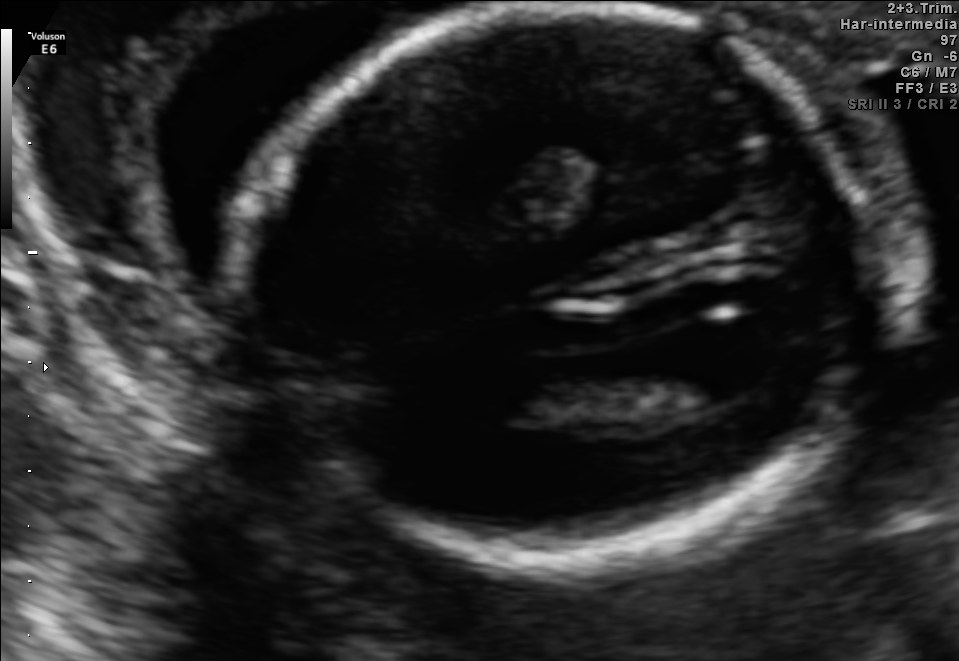
In this fetal brain, trans-ventricular plane, give bounding boxes for the head outline, cavum septum pellucidum (CSP), and lateral ventricle (LV), where visible.

Head: [227,4,884,579]